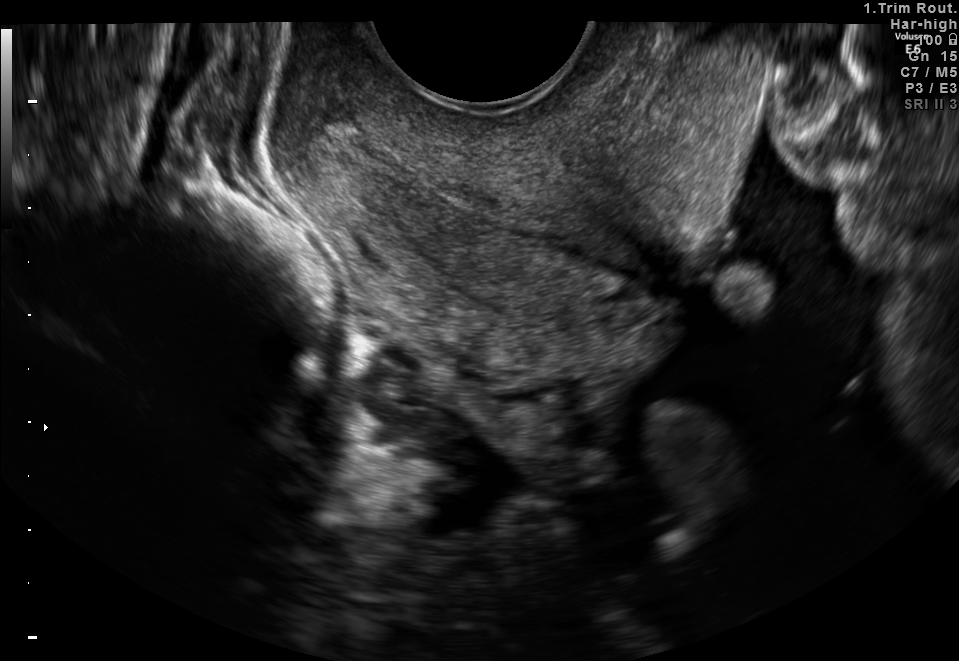
Which standard ultrasound plane is shown: fetal abdomen, fetal brain, fetal femur, fetal thorax, maternal cervix, or other? If it's fetal brain and one of the three standard brain planes (trans-thalamic, trans-cerebellum, trans-ventricular), name which.

Maternal cervix